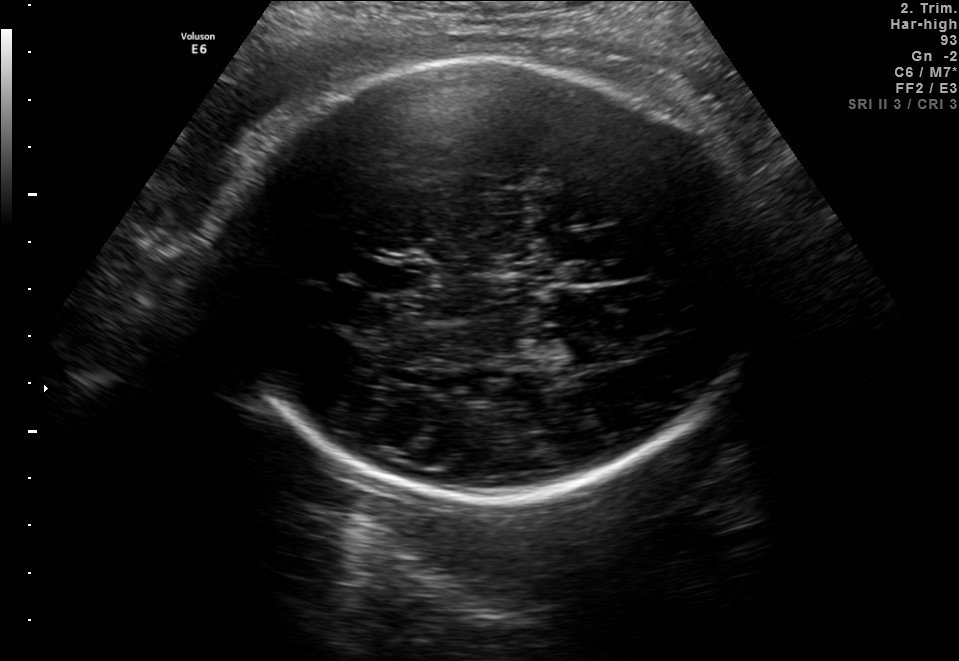
Fetal brain, trans-thalamic plane. Give [x1,y1,x2,y2] bounding boxes for each visible structure among: fetal head, CSP, LV.

Head: [215,58,758,491]
CSP: [355,259,409,295]